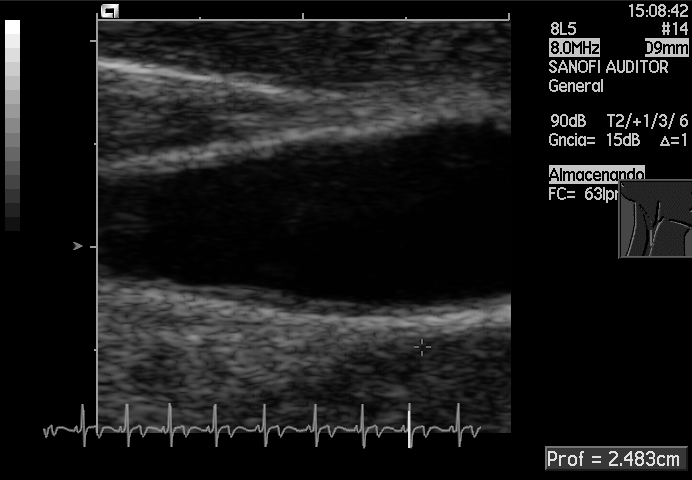
Identify the standard plane in this ultrasound image: fetal abdomen, fetal brain, fetal femur, fetal thorax, maternal cervix, or other. If it's fetal brain and one of the three standard brain planes (trans-thalamic, trans-cerebellum, trans-ventricular), name which.

Other